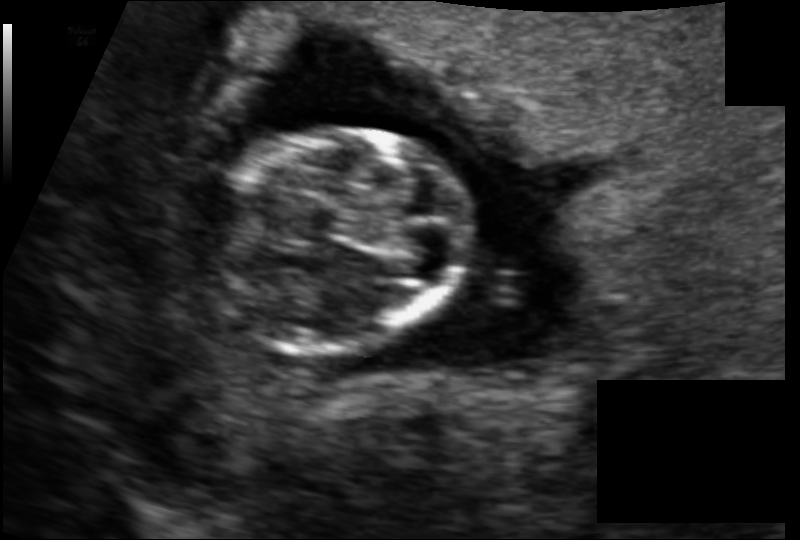
Fetal head ultrasound. Image width: 77.7 mm. Locate the fetal head and, if visible, the cavum septum pellucidum (CSP) and lateral ventricle (LV). Give bounding boxes as [x1,y1,x2,y2].

Head: [204,129,468,349]